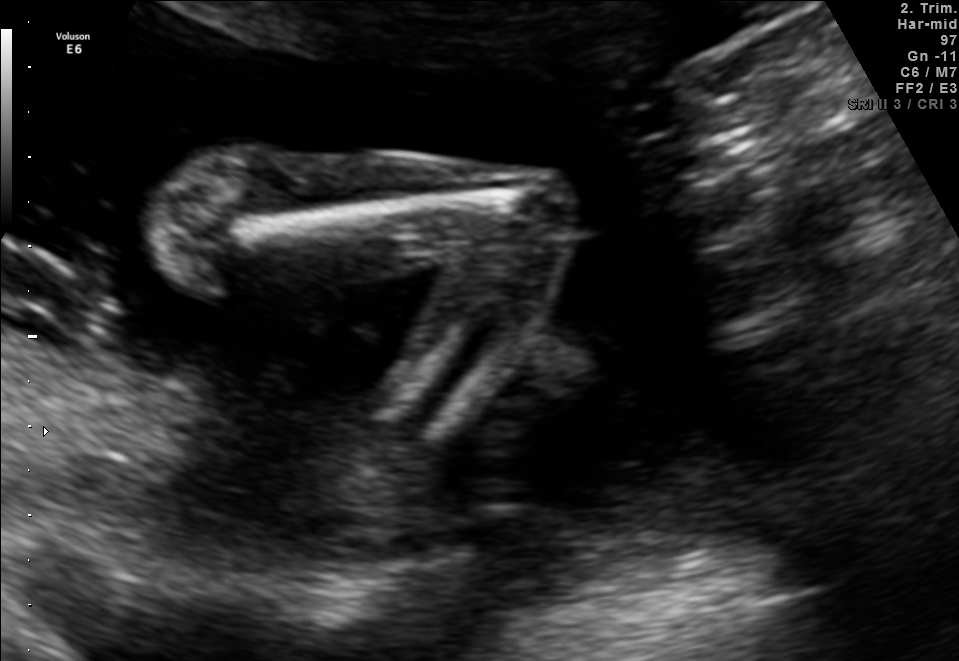
Which standard ultrasound plane is shown: fetal abdomen, fetal brain, fetal femur, fetal thorax, maternal cervix, or other? If it's fetal brain and one of the three standard brain planes (trans-thalamic, trans-cerebellum, trans-ventricular), name which.

Other